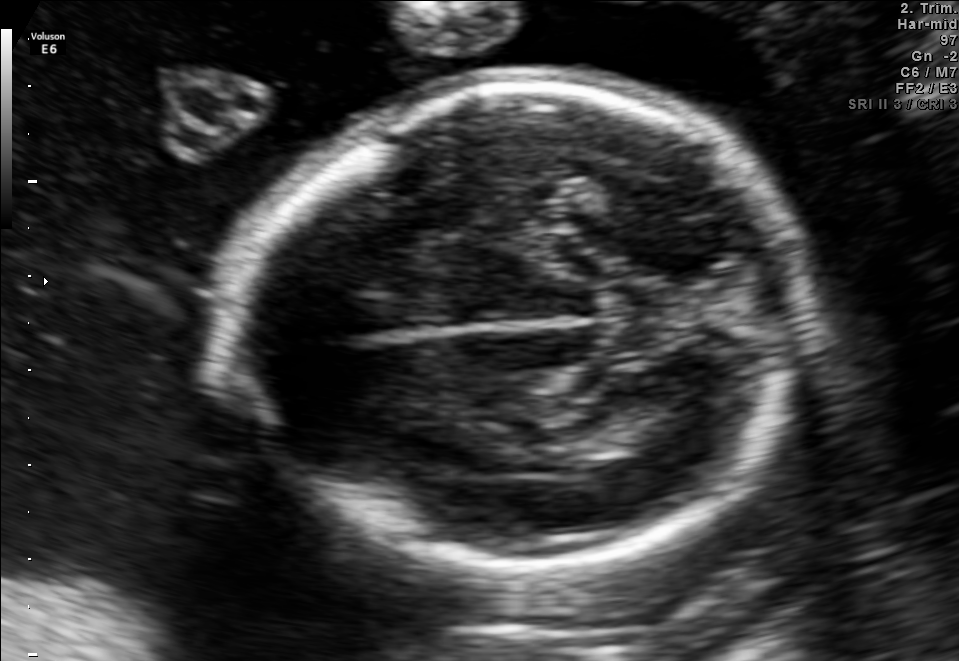
In this fetal brain, trans-thalamic plane, give bounding boxes for the head outline, cavum septum pellucidum (CSP), and lateral ventricle (LV), where visible.

Head: [239,81,816,570]